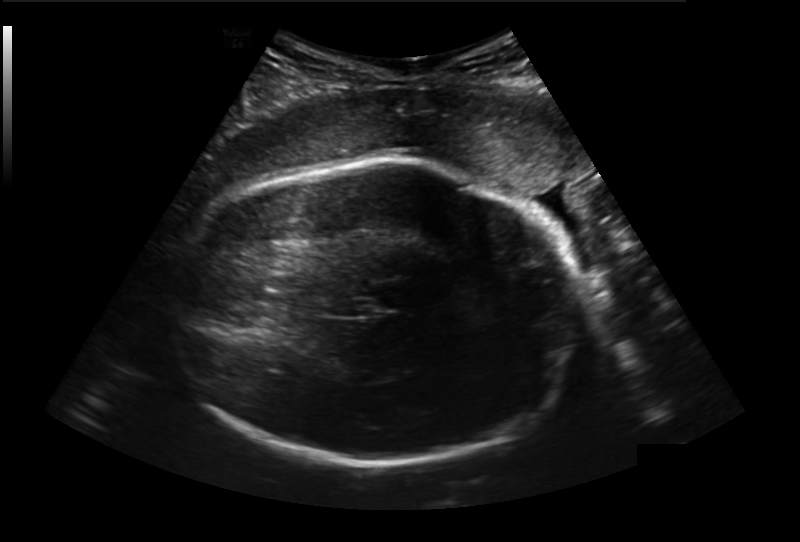
In this fetal head ultrasound, give the bounding box of the fetal head. Image width: 188.7 mm.

[165,158,581,464]